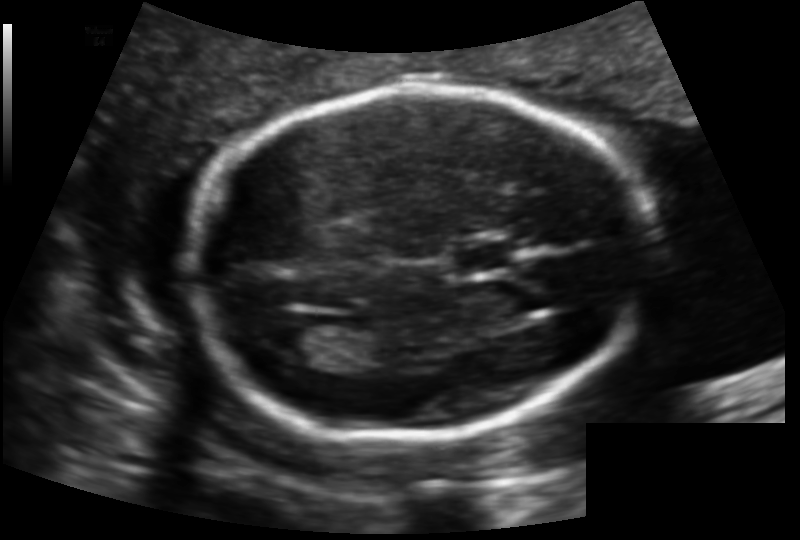
In this fetal head ultrasound, give the bounding box of the lateral ventricle. Image width: 103.4 mm.

[267,319,333,368]